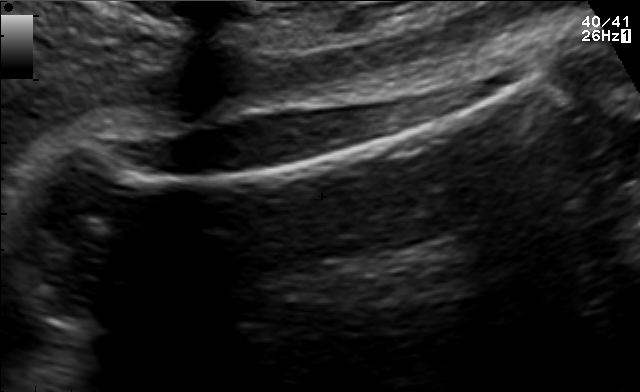
This is a 2D ultrasound frame. Does it show fetal abdomen, fetal brain, fetal femur, fetal thorax, maternal cervix, or other? If it's fetal brain and one of the three standard brain planes (trans-thalamic, trans-cerebellum, trans-ventricular), name which.

Fetal femur